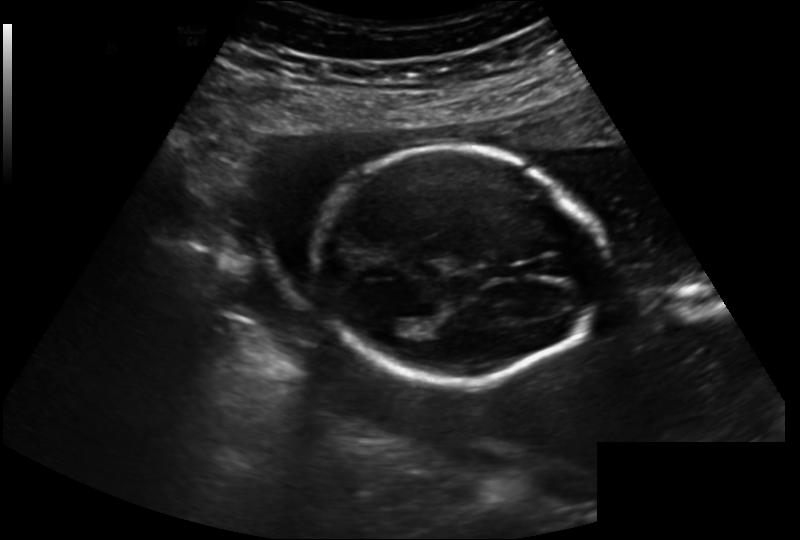
What is the fetal head circumference? Image width is 161.6 mm.

174.1 mm